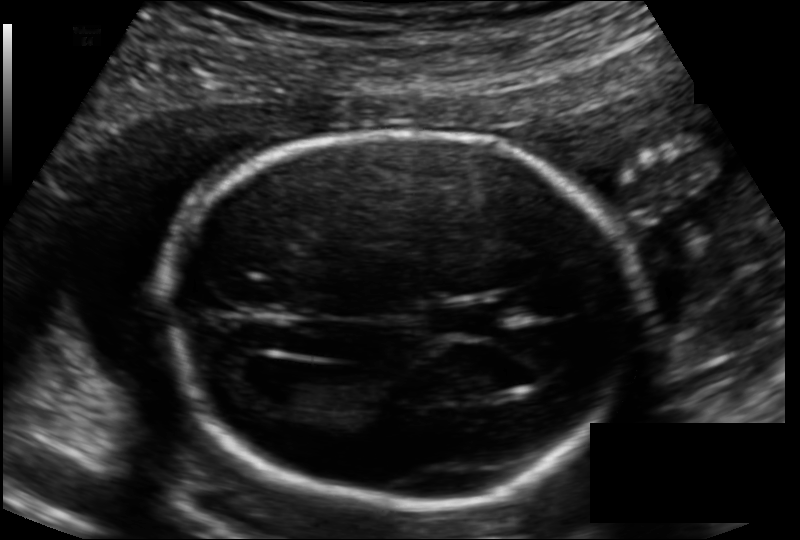
Fetal head ultrasound. Image width: 100.8 mm. Locate the fetal head and, if visible, the cavum septum pellucidum (CSP) and lateral ventricle (LV). Give bounding boxes as [x1,y1,x2,y2].

Head: [168,133,634,505]
CSP: [430,303,497,336]
Lateral ventricle: [239,353,324,411]